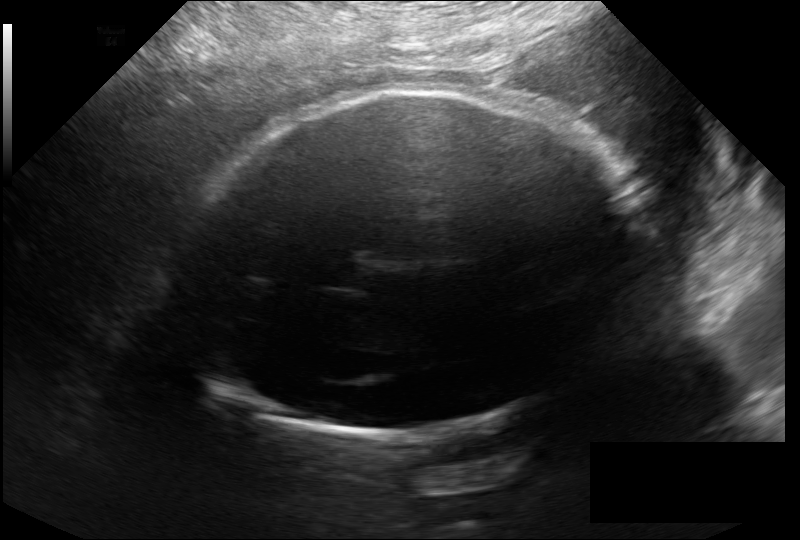
Fetal head ultrasound. Image width: 196.9 mm. Locate the fetal head and, if visible, the cavum septum pellucidum (CSP) and lateral ventricle (LV). Give bounding boxes as [x1,y1,x2,y2].

Head: [180,90,626,435]